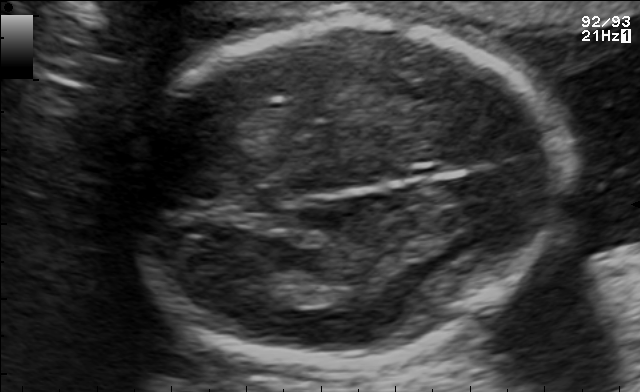
In this fetal brain, trans-thalamic plane, give the bounding box of the lateral ventricle.

[250,285,305,308]